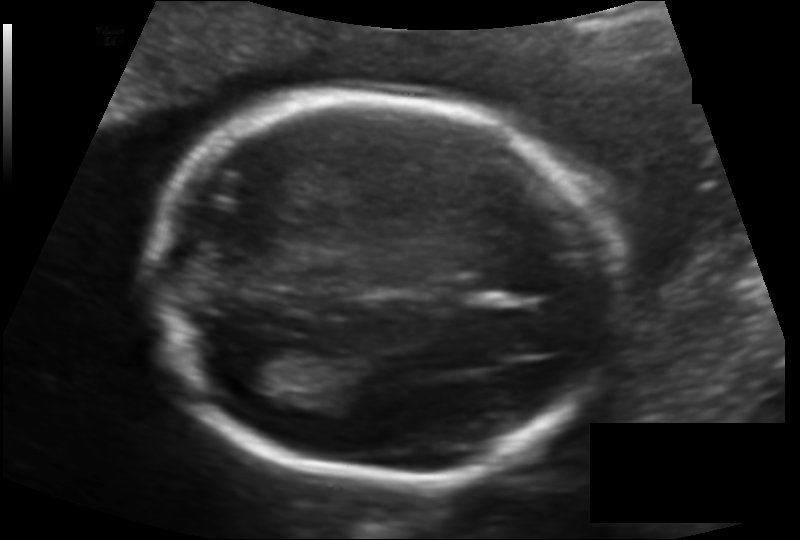
What is the fetal head circumference? Image width is 102.7 mm.

174.3 mm